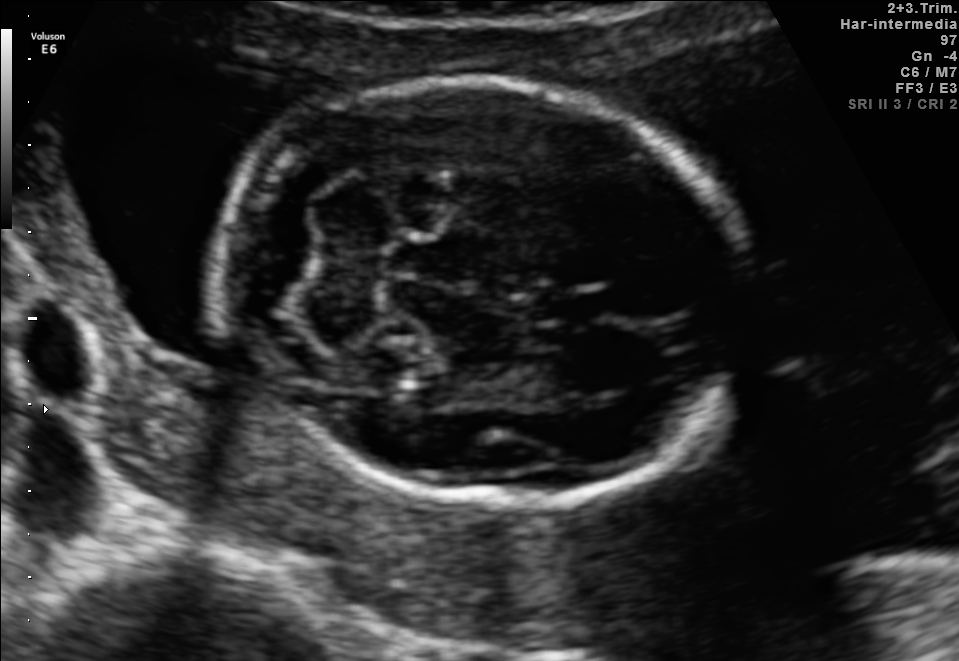
Fetal brain, trans-cerebellum plane. Where is the fetal head?

Head bounding box: [213,80,746,501]